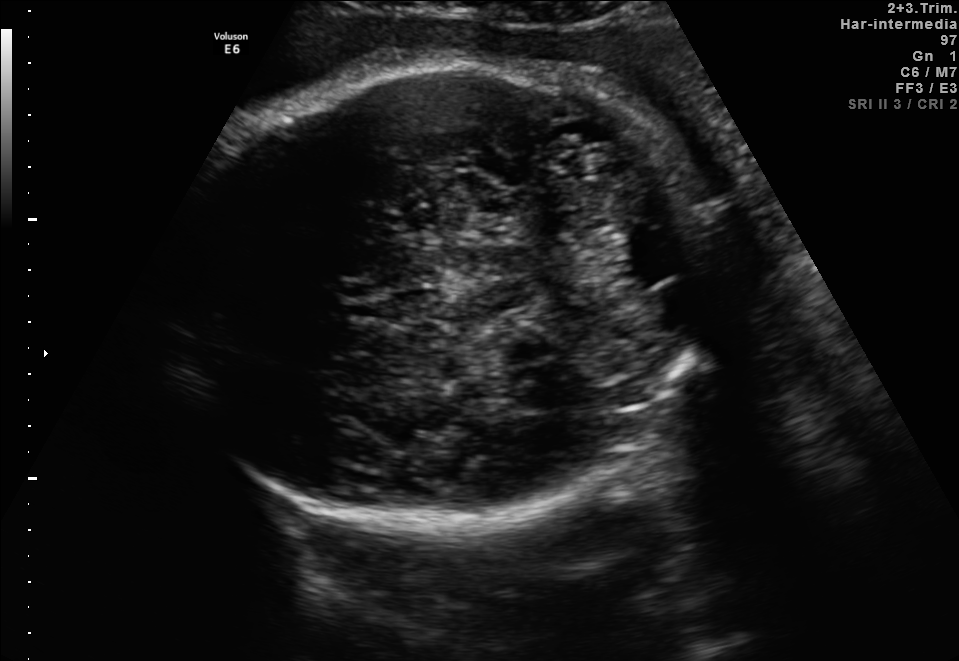
Fetal brain, trans-cerebellum plane. Locate the fetal head.

Head: [164,58,715,517]